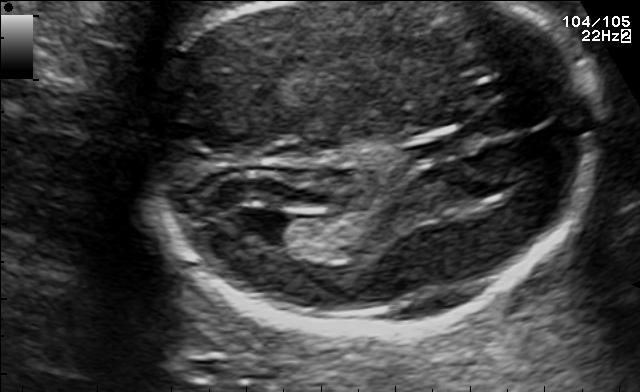
Fetal brain, trans-ventricular plane. Locate the cavum septum pellucidum.

CSP: [398,116,487,173]